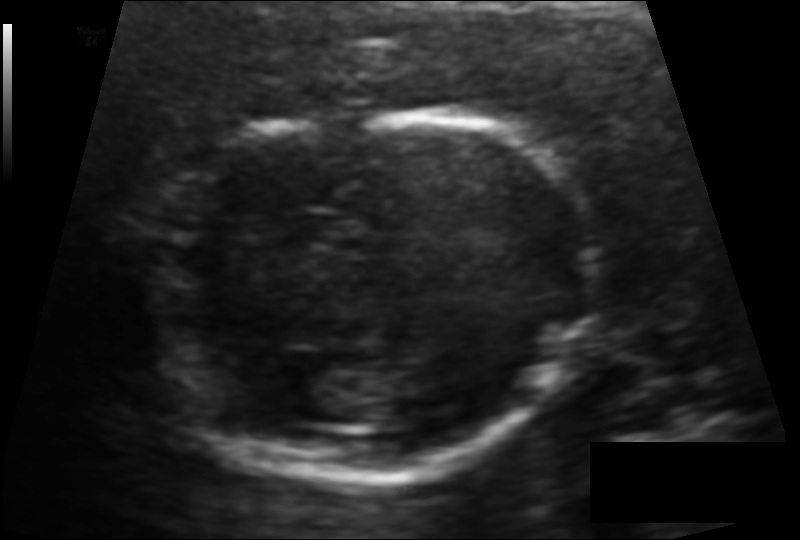
Fetal head ultrasound. Image width: 81.2 mm. Where is the fetal head?

Head bounding box: [148,111,601,478]